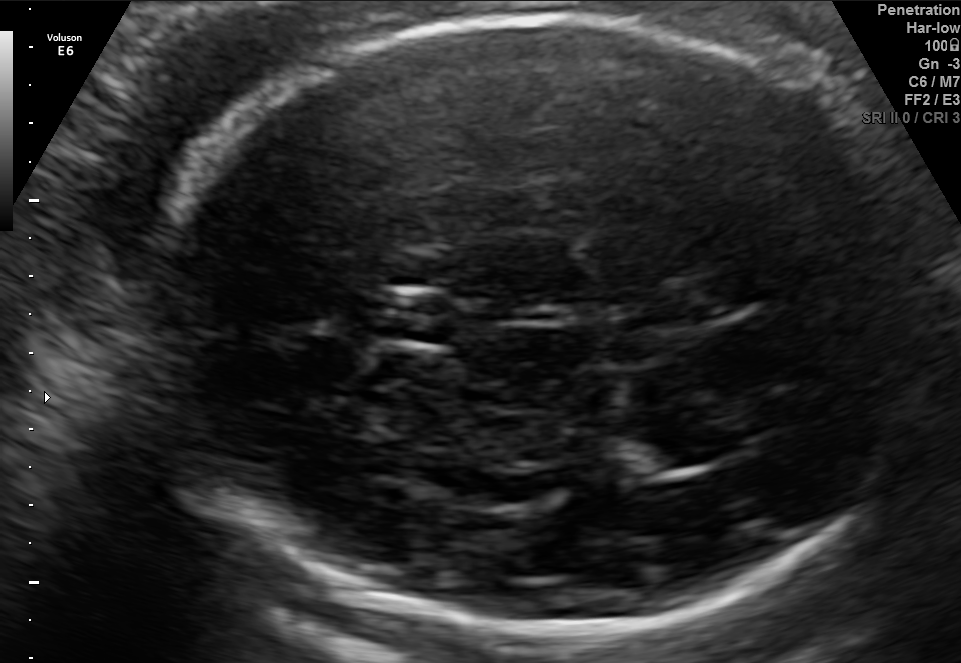
Fetal brain, trans-thalamic plane. Locate the fetal head.

Head: [137,20,940,631]